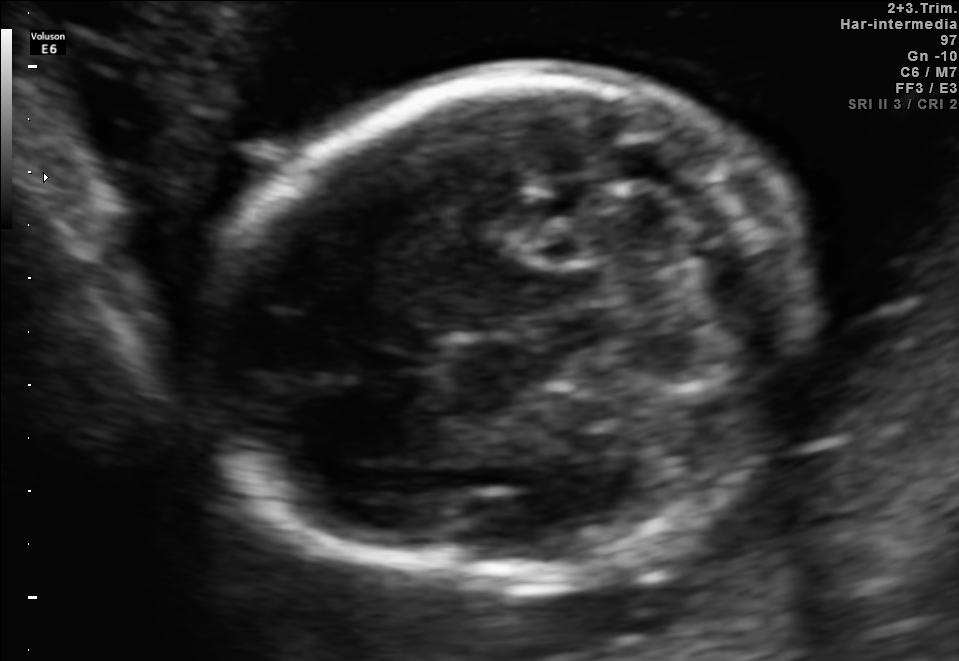
Fetal brain, trans-cerebellum plane. Locate the fetal head and, if visible, the cavum septum pellucidum (CSP) and lateral ventricle (LV). Give bounding boxes as [x1,y1,x2,y2].

Head: [206,71,805,578]